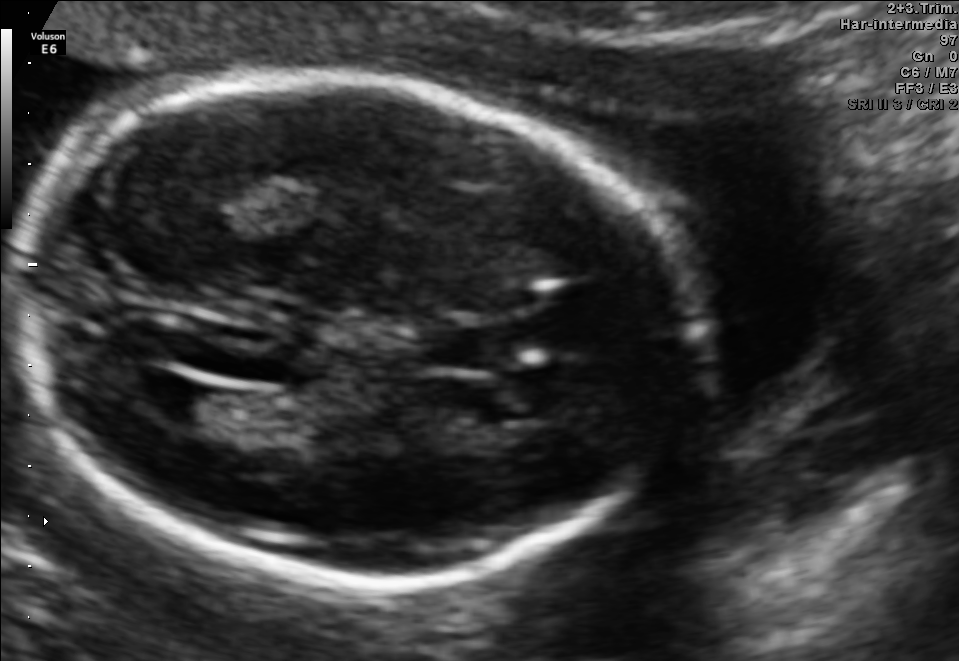
Fetal brain, trans-ventricular plane. Locate the cavum septum pellucidum.

CSP: [429,329,499,368]